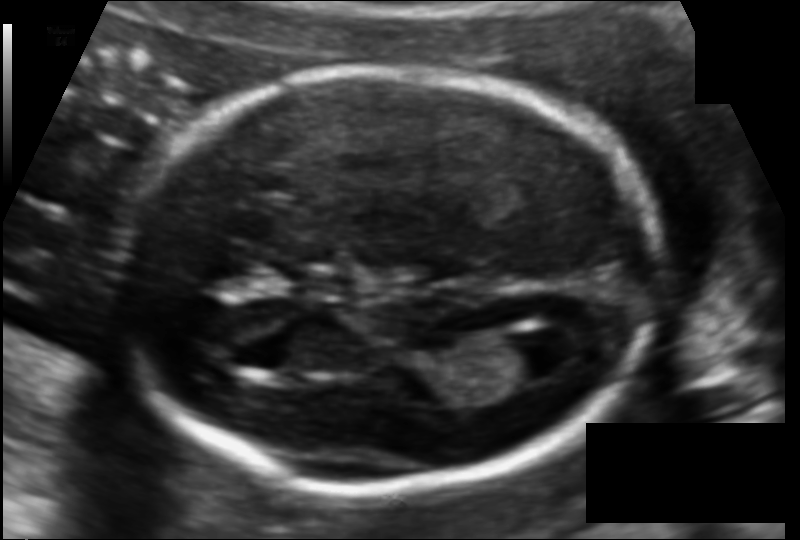
From this fetal ultrasound, estimate the head circumference (image width 85.9 mm).

Head circumference: 165.3 mm.